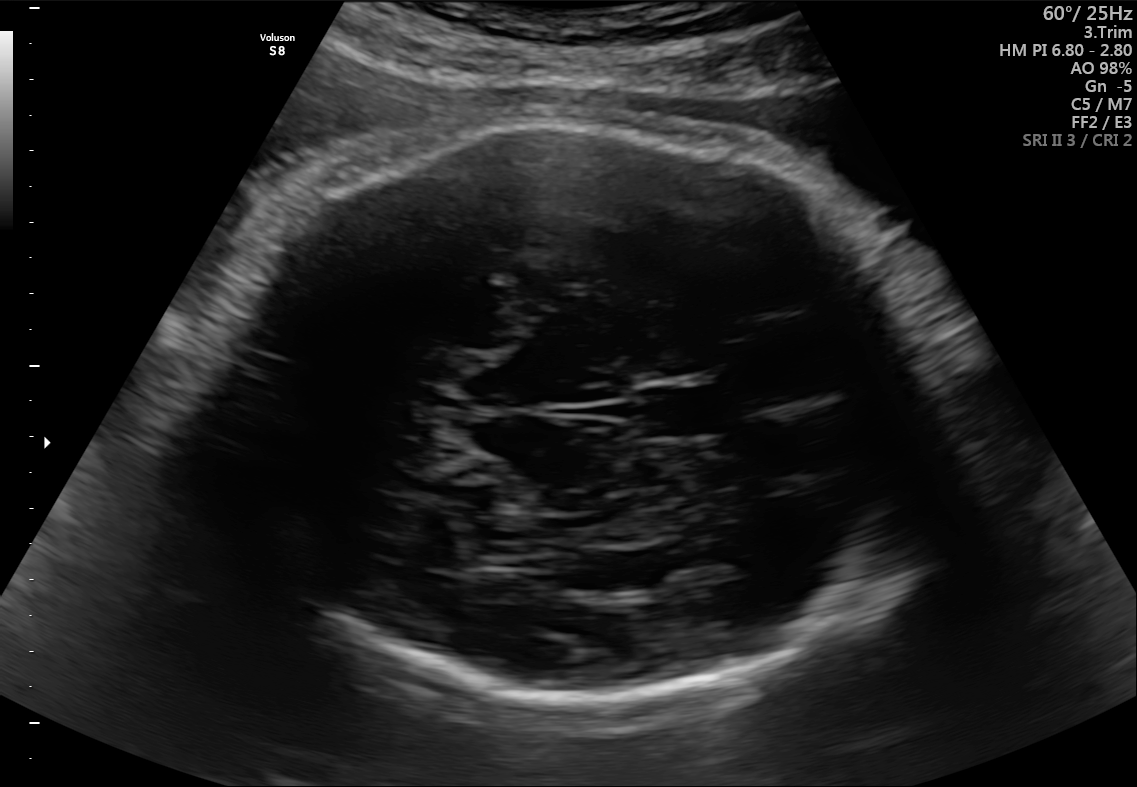
Fetal brain, trans-thalamic plane. Locate the cavum septum pellucidum.

CSP: [640,383,731,437]